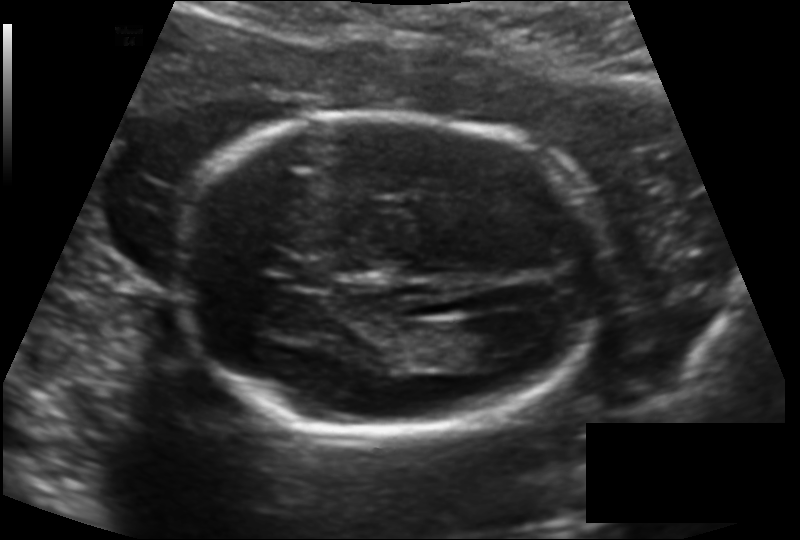
In this fetal head ultrasound, give the bounding box of the fetal head. Image width: 110.7 mm.

[175,115,605,431]